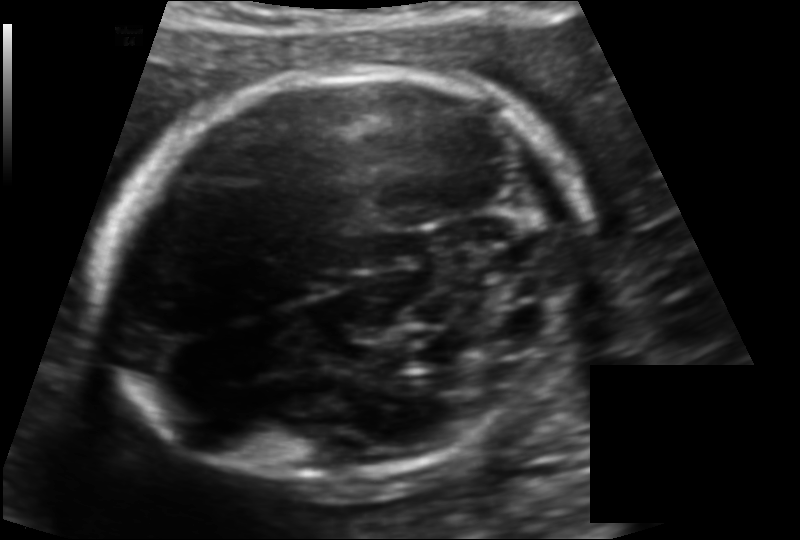
Estimate the fetal head circumference from this 2D ultrasound.

Head circumference: 183.6 mm (image width 100.1 mm).